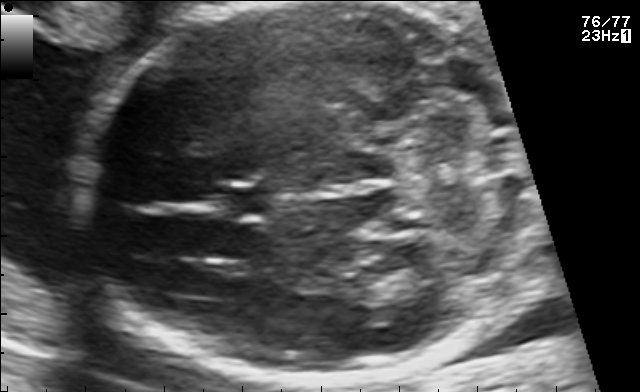
Fetal brain, trans-cerebellum plane. Where is the cavum septum pellucidum?

CSP bounding box: [223,182,280,221]